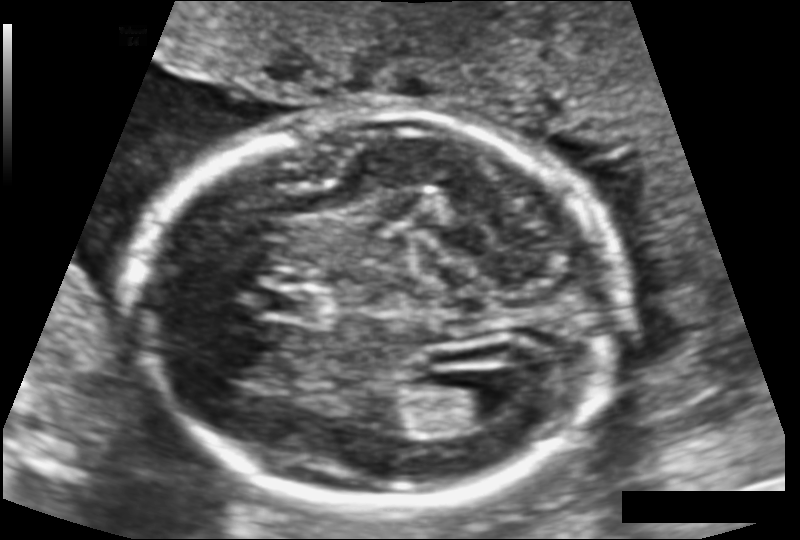
In this fetal head ultrasound, give the bounding box of the lateral ventricle. Image width: 99.5 mm.

[438,383,519,434]